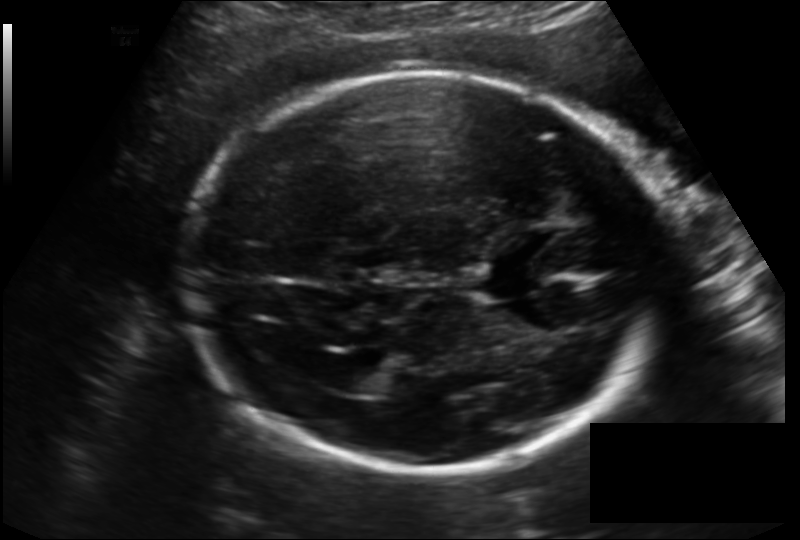
In this fetal head ultrasound, give the bounding box of the cavum septum pellucidum. Image width: 133.1 mm.

[474,256,543,302]